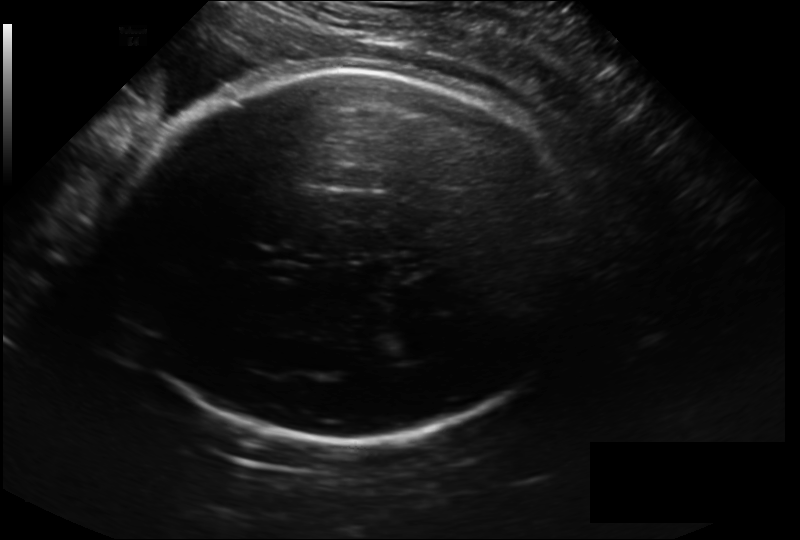
Fetal head ultrasound. Image width: 182.1 mm. Give [x1,y1,x2,y2] bounding boxes for each visible structure among: fetal head, CSP, LV.

Head: [116,70,582,442]